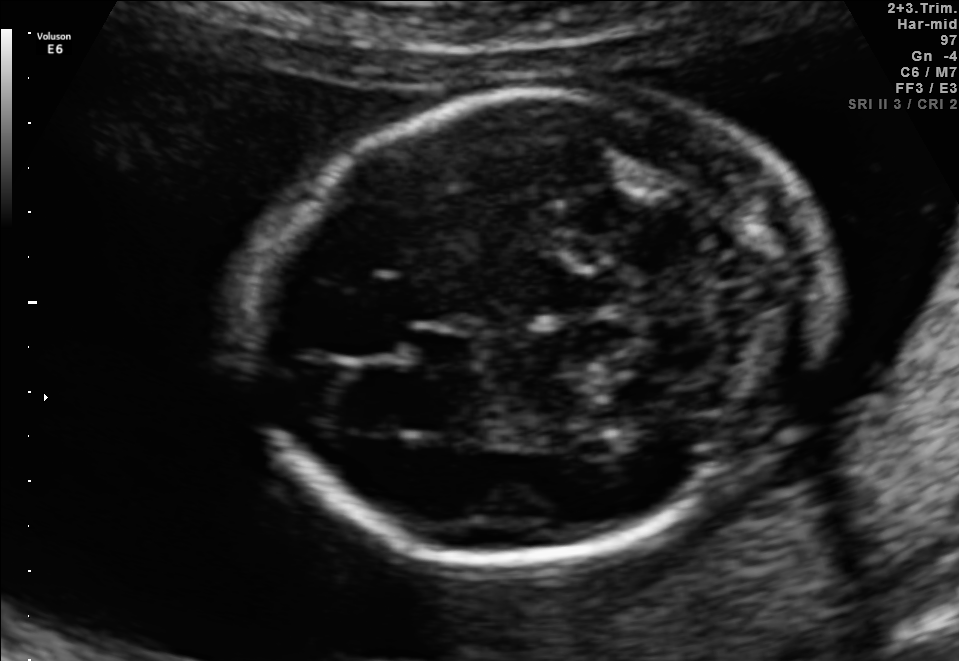
In this fetal brain, trans-cerebellum plane, give bounding boxes for the head outline, cavum septum pellucidum (CSP), and lateral ventricle (LV), where visible.

Head: [250,90,821,559]
CSP: [411,323,476,369]